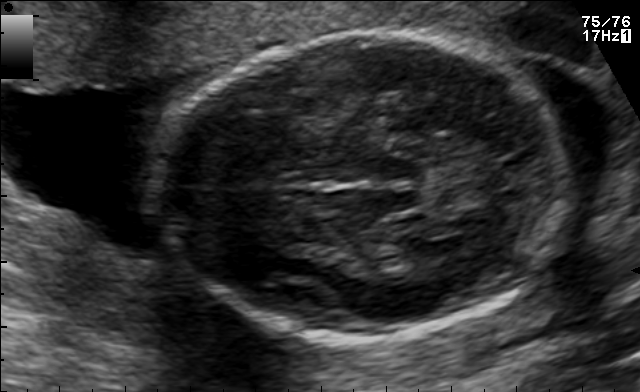
In this fetal brain, trans-thalamic plane, give bounding boxes for the head outline, cavum septum pellucidum (CSP), and lateral ventricle (LV), where visible.

Head: [155,31,567,339]